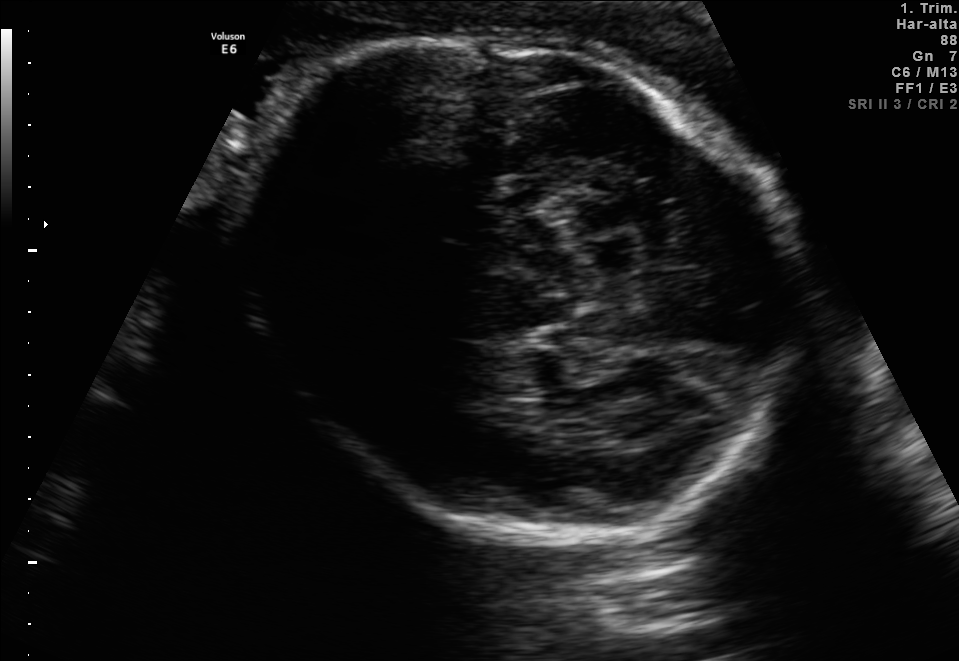
This is a 2D ultrasound frame. Does it show fetal abdomen, fetal brain, fetal femur, fetal thorax, maternal cervix, or other? If it's fetal brain and one of the three standard brain planes (trans-thalamic, trans-cerebellum, trans-ventricular), name which.

Fetal brain (trans-thalamic plane)